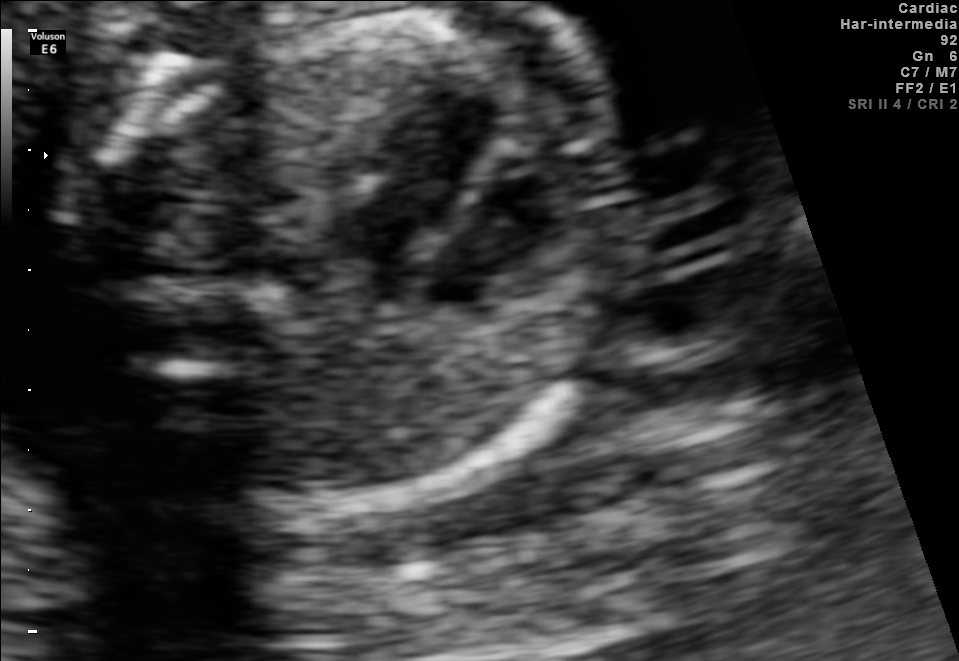
Classify this ultrasound image as one of these — fetal abdomen, fetal brain, fetal femur, fetal thorax, maternal cervix, or other. If it's fetal brain and one of the three standard brain planes (trans-thalamic, trans-cerebellum, trans-ventricular), name which.

Fetal thorax